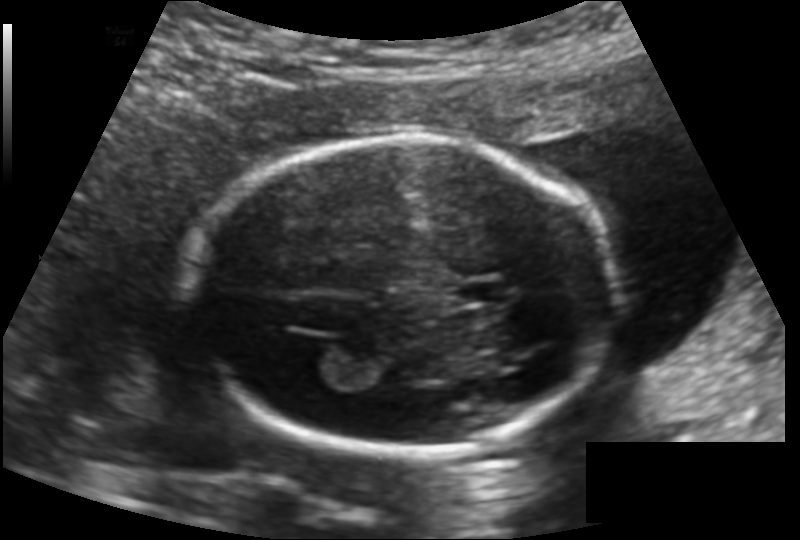
Fetal head ultrasound. Image width: 109.1 mm. Locate the fetal head and, if visible, the cavum septum pellucidum (CSP) and lateral ventricle (LV). Give bounding boxes as [x1,y1,x2,y2].

Head: [192,135,615,454]
CSP: [457,280,508,306]
Lateral ventricle: [284,331,341,374]